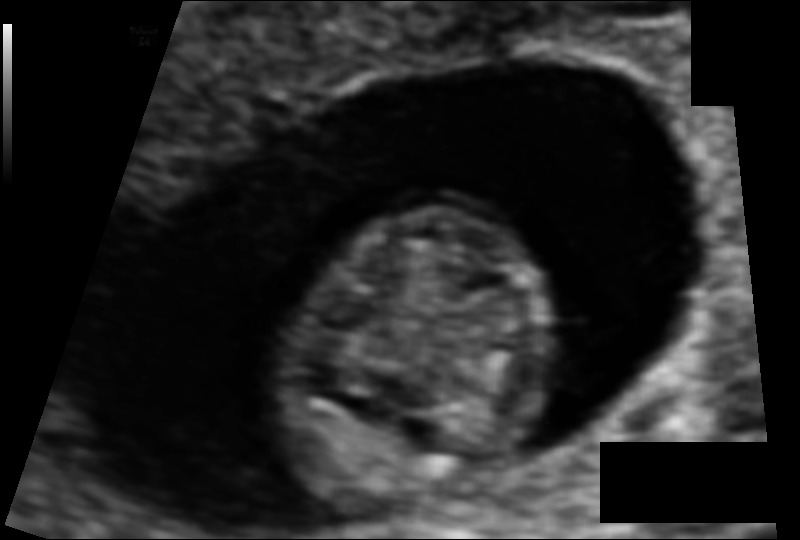
Fetal head ultrasound. Image width: 58.4 mm. Where is the fetal head?

Head bounding box: [279,209,545,512]